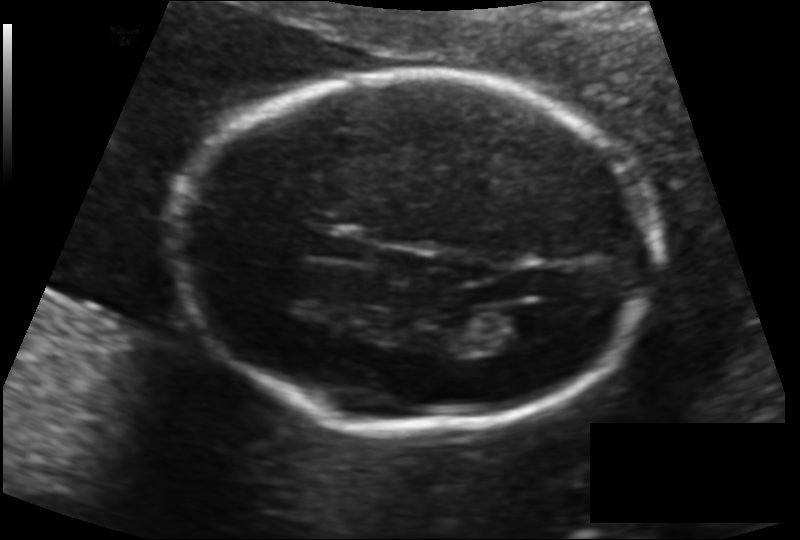
From this fetal ultrasound, estimate the head circumference (image width 107.4 mm).

Head circumference: 181.6 mm.